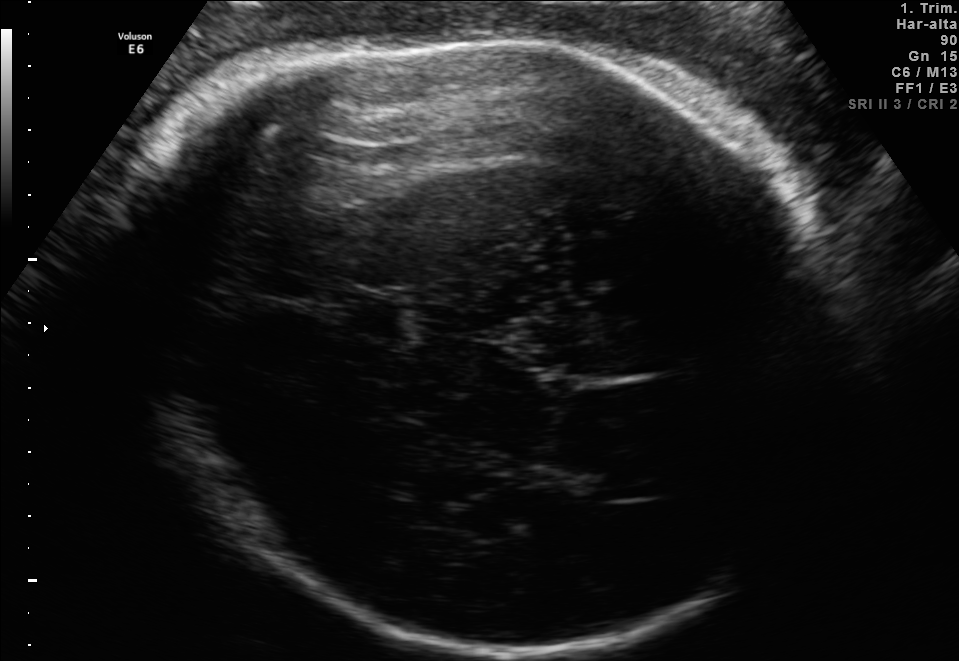
In this fetal brain, trans-thalamic plane, give the bounding box of the fetal head.

[133,33,846,652]